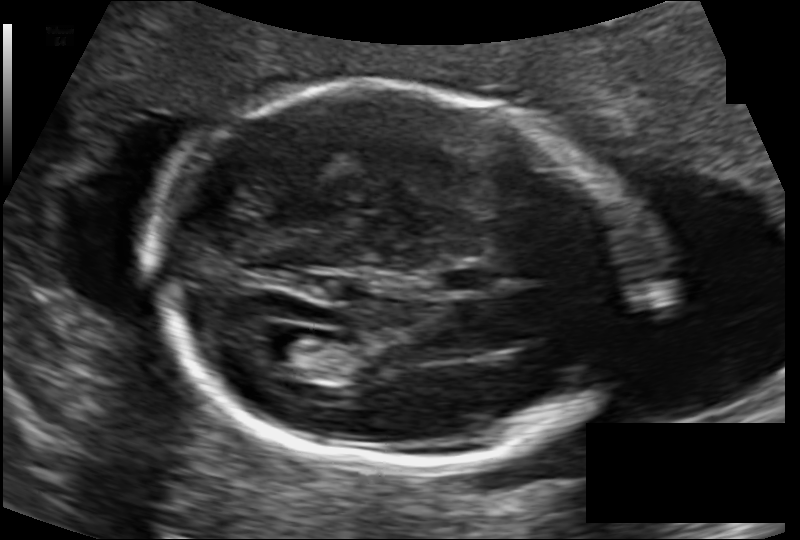
Estimate the fetal head circumference from this 2D ultrasound. Image width: 95.8 mm.

Head circumference: 169.7 mm.